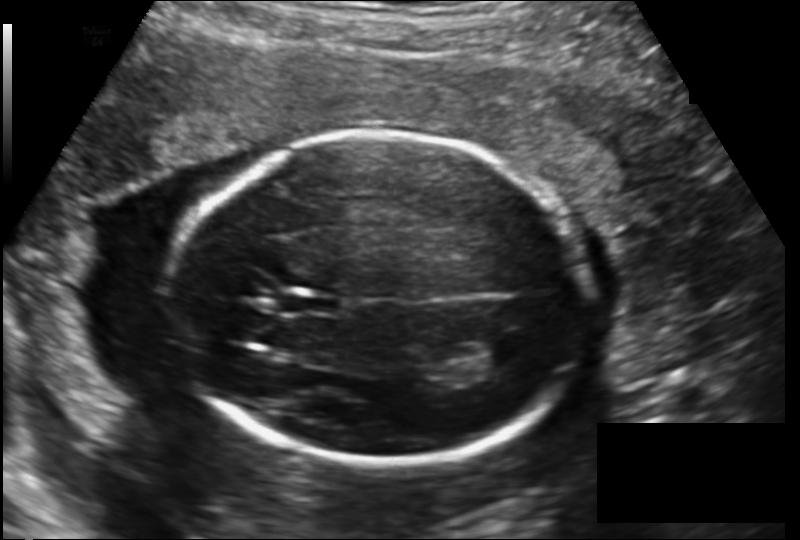
In this fetal head ultrasound, give the bounding box of the cavum septum pellucidum. Image width: 130.6 mm.

[280,291,335,314]